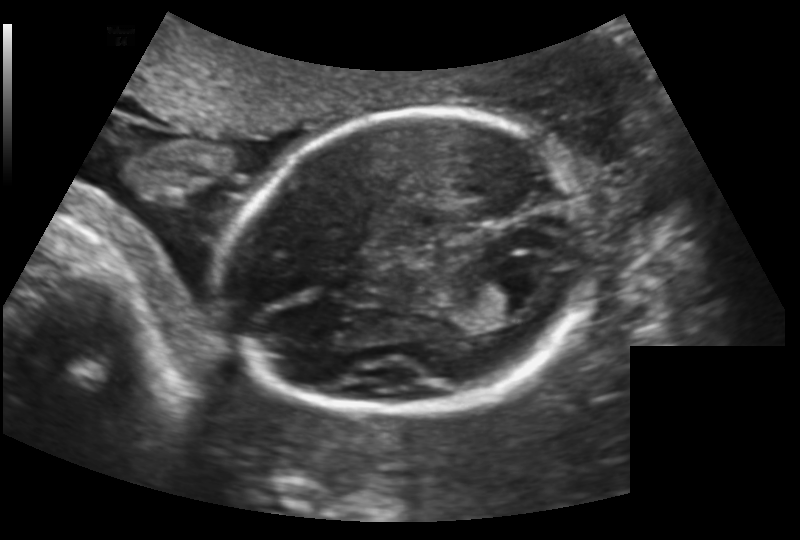
Fetal head ultrasound. Image width: 127.5 mm. Where is the lateral ventricle?

Lateral ventricle bounding box: [485,261,561,322]